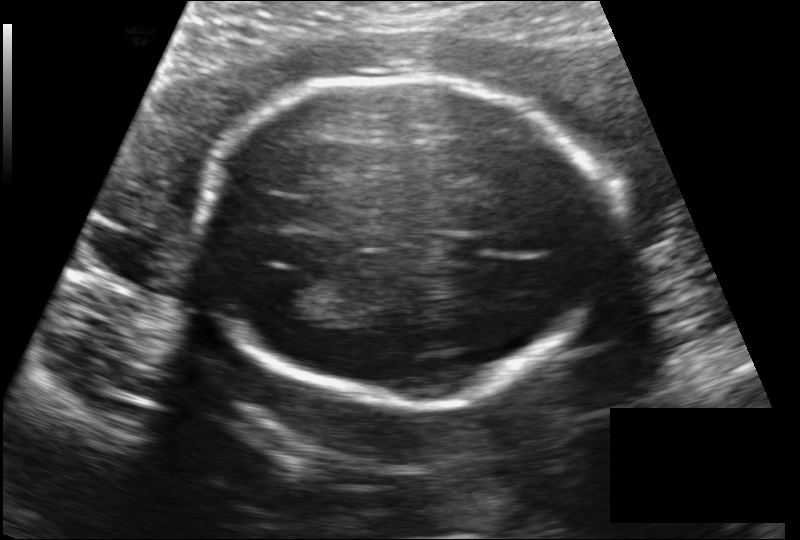
In this fetal head ultrasound, give the bounding box of the lateral ventricle. Image width: 119.2 mm.

[264,276,320,318]